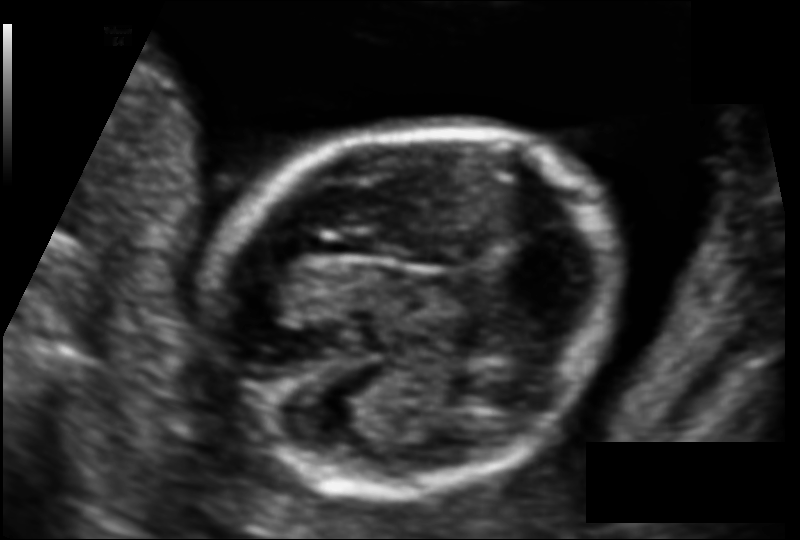
Estimate the fetal head circumference from this 2D ultrasound. Image width: 79.2 mm.

Head circumference: 123.4 mm.